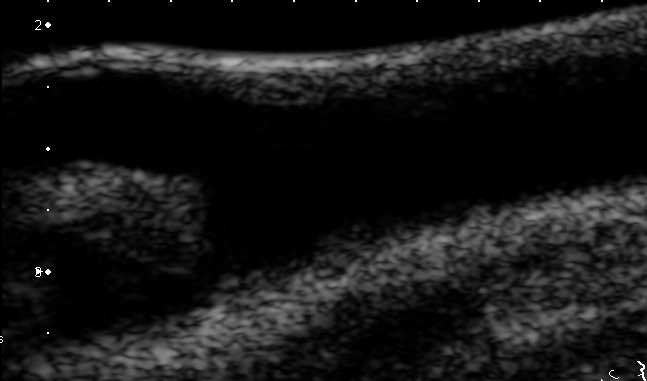
Classify this ultrasound image as one of these — fetal abdomen, fetal brain, fetal femur, fetal thorax, maternal cervix, or other. If it's fetal brain and one of the three standard brain planes (trans-thalamic, trans-cerebellum, trans-ventricular), name which.

Other